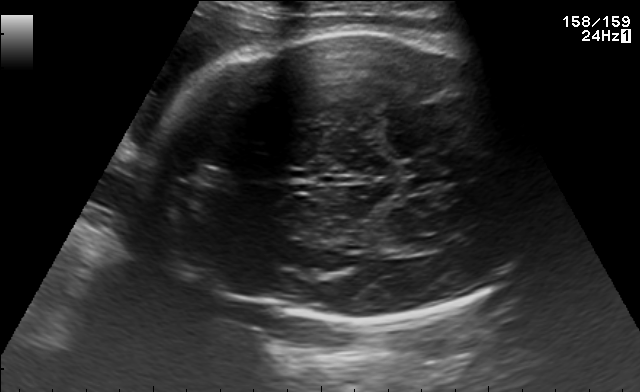
Fetal brain, trans-thalamic plane. Locate the lateral ventricle.

Lateral ventricle: [380,236,429,259]